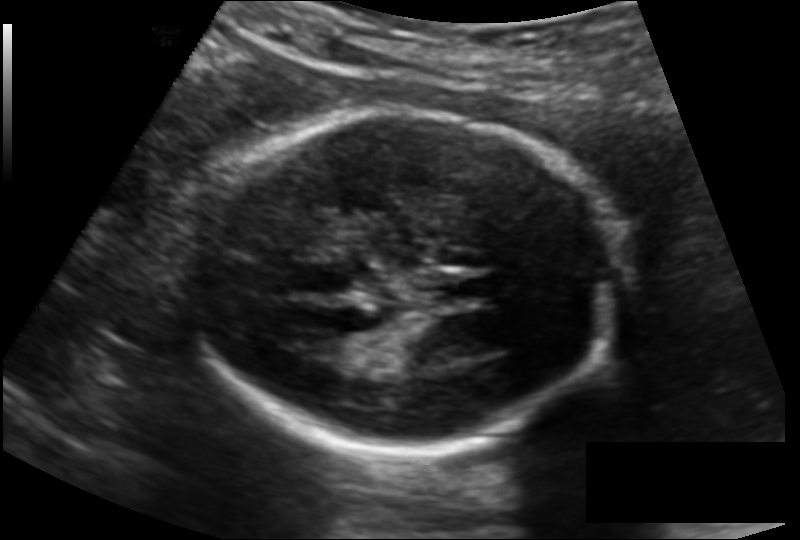
What is the fetal head circumference? Image width is 107.6 mm.

168.3 mm